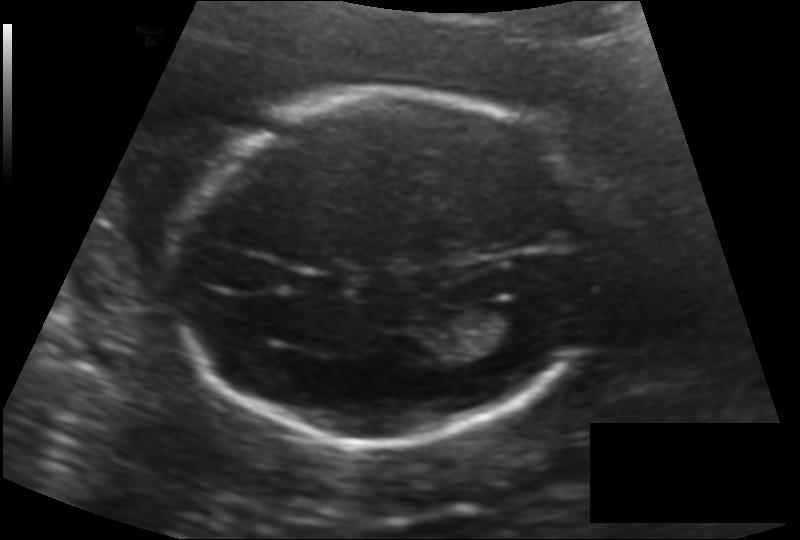
Fetal head ultrasound. Image width: 112.2 mm. Locate the lateral ventricle.

Lateral ventricle: [473,303,547,357]